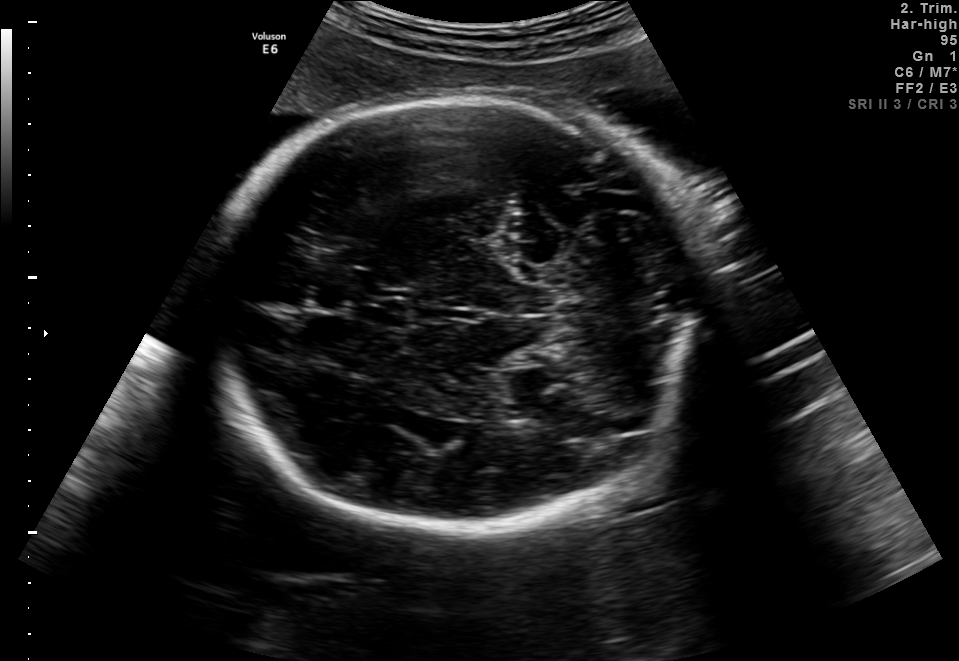
In this fetal brain, trans-thalamic plane, give the bounding box of the cavum septum pellucidum.

[366,301,408,327]